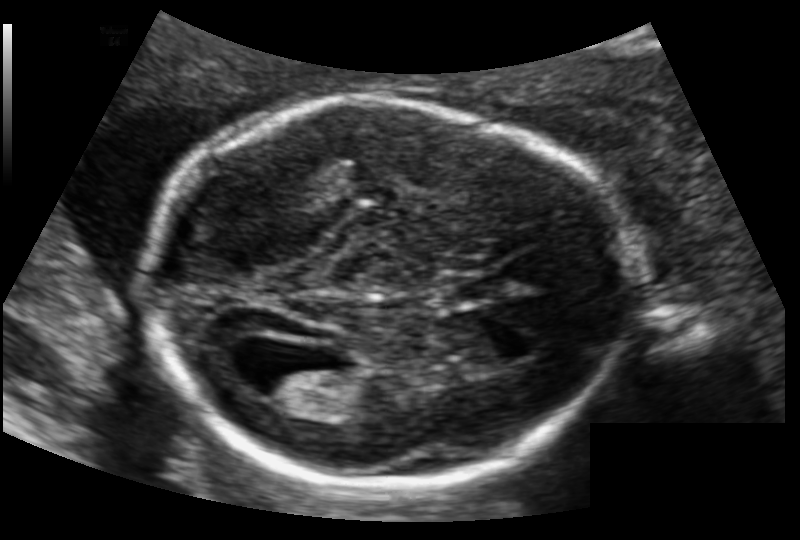
Fetal head ultrasound. Image width: 100.7 mm. Locate the fetal head.

Head: [143,98,621,489]